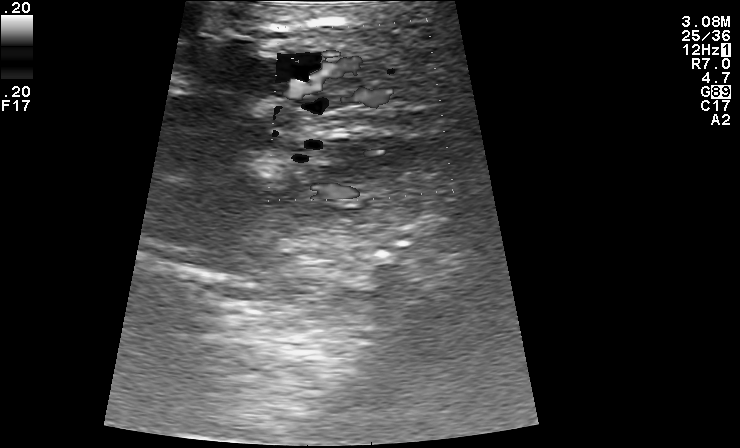
Which standard ultrasound plane is shown: fetal abdomen, fetal brain, fetal femur, fetal thorax, maternal cervix, or other? If it's fetal brain and one of the three standard brain planes (trans-thalamic, trans-cerebellum, trans-ventricular), name which.

Other